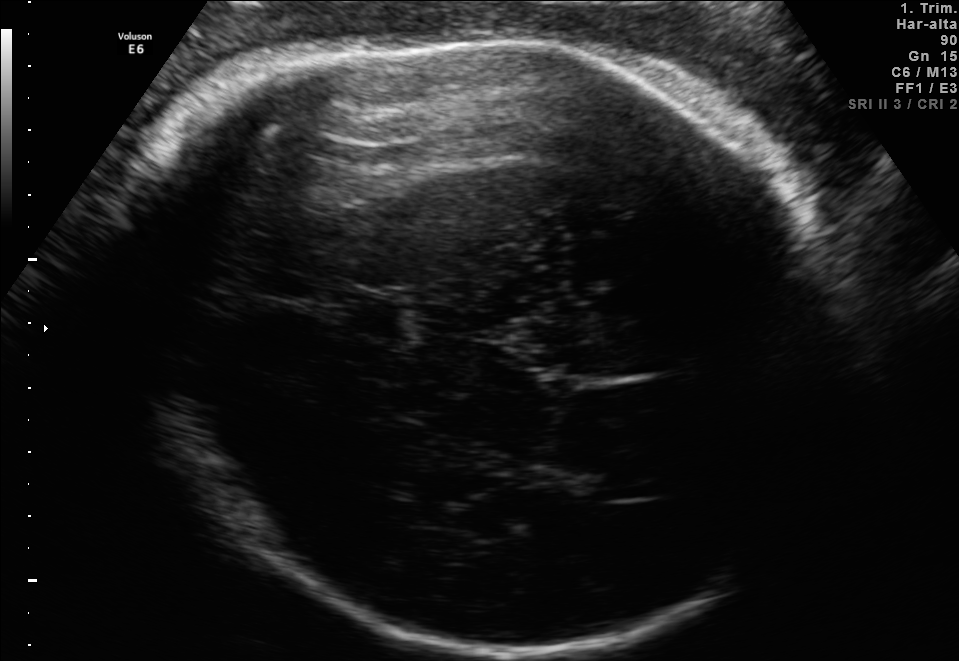
Which standard ultrasound plane is shown: fetal abdomen, fetal brain, fetal femur, fetal thorax, maternal cervix, or other? If it's fetal brain and one of the three standard brain planes (trans-thalamic, trans-cerebellum, trans-ventricular), name which.

Fetal brain (trans-thalamic plane)